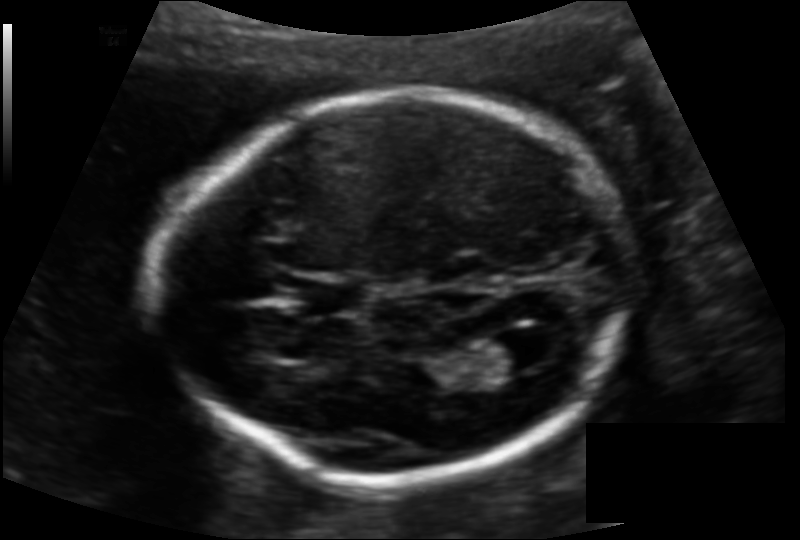
Fetal head ultrasound. Image width: 102.7 mm. Locate the lateral ventricle.

Lateral ventricle: [471,327,546,383]